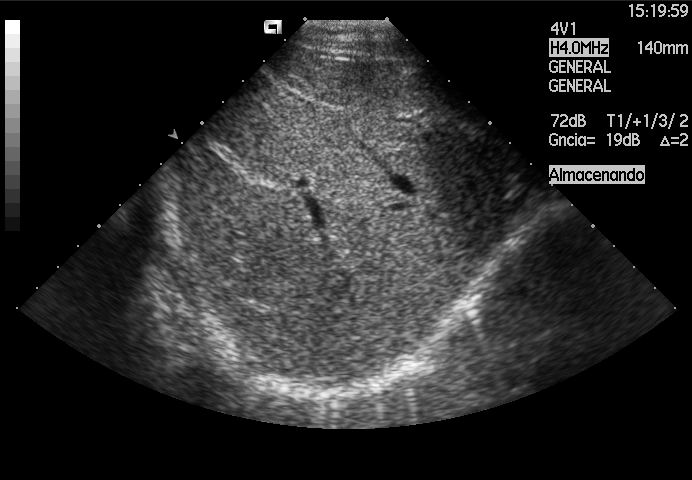
This is a 2D ultrasound frame. Does it show fetal abdomen, fetal brain, fetal femur, fetal thorax, maternal cervix, or other? If it's fetal brain and one of the three standard brain planes (trans-thalamic, trans-cerebellum, trans-ventricular), name which.

Other